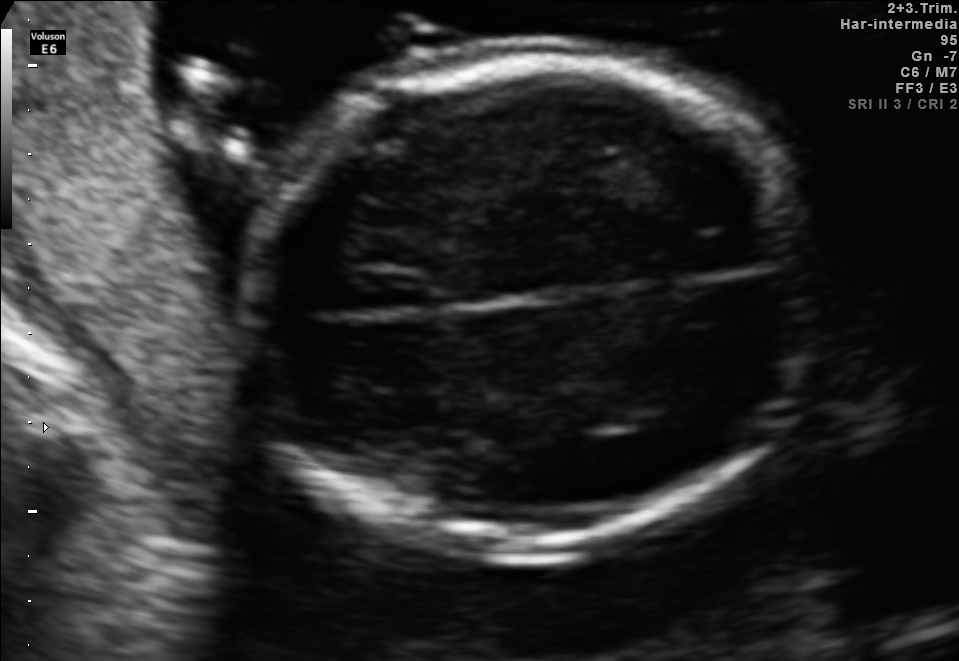
In this fetal brain, trans-thalamic plane, give the bounding box of the fetal head.

[260,54,813,545]